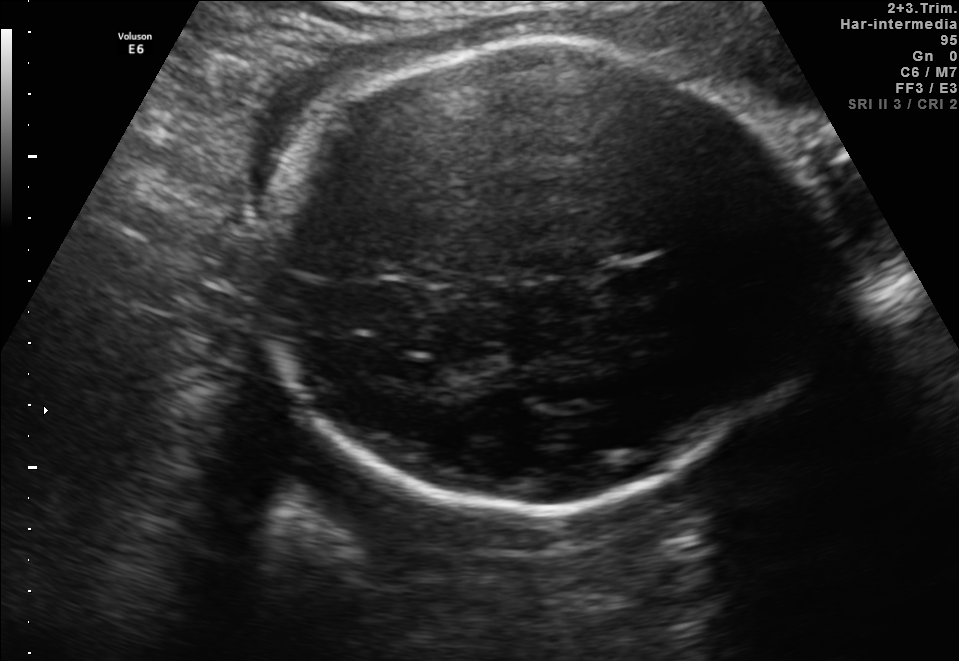
In this fetal brain, trans-thalamic plane, give bounding boxes for the head outline, cavum septum pellucidum (CSP), and lateral ventricle (LV), where visible.

Head: [247,39,820,514]
CSP: [607,255,675,300]